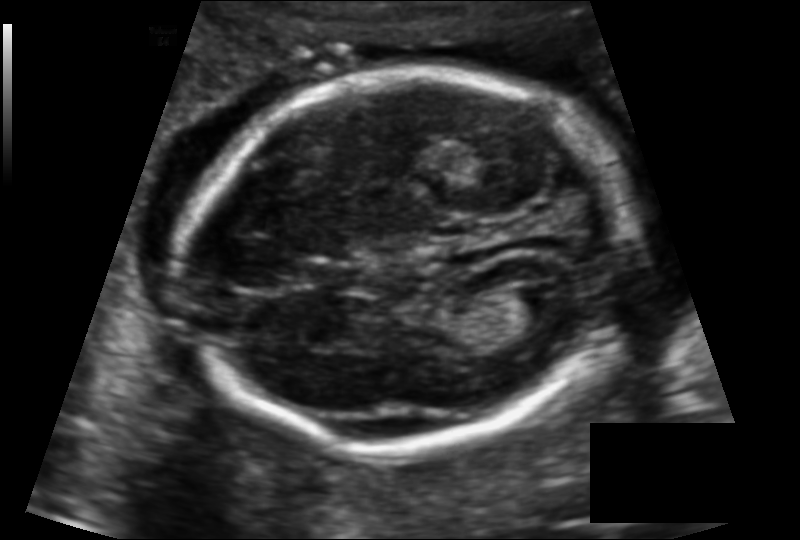
Estimate the fetal head circumference from this 2D ultrasound. Image width: 99.3 mm.

Head circumference: 167.2 mm.